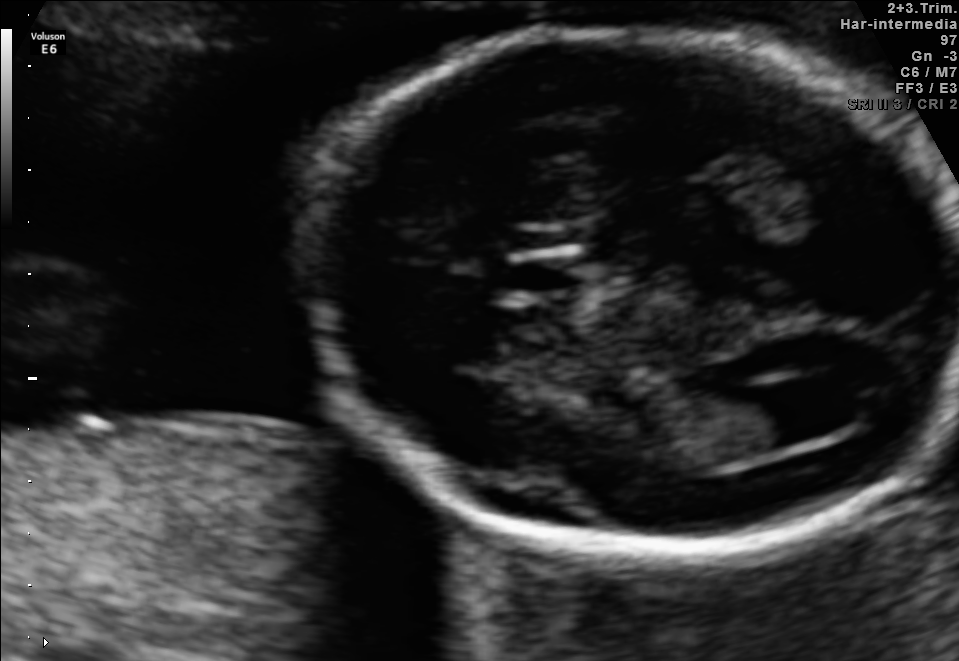
Fetal brain, trans-ventricular plane. Locate the cavum septum pellucidum.

CSP: [513,262,587,299]